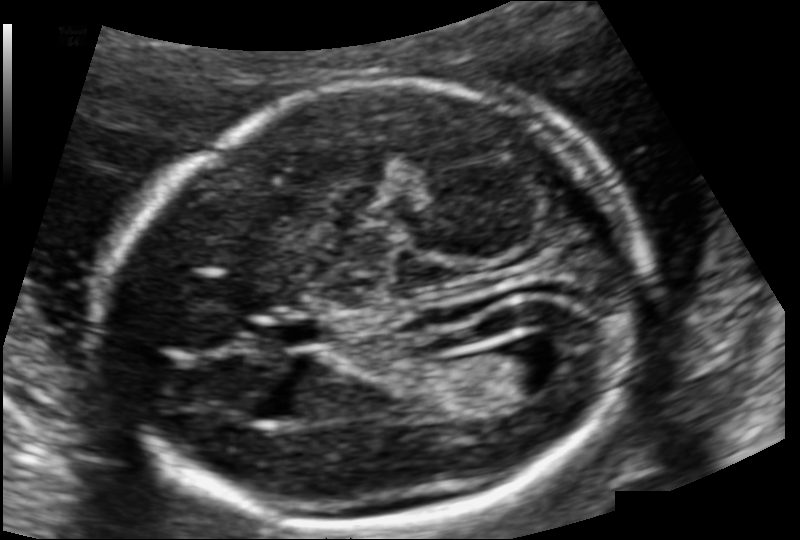
Estimate the fetal head circumference from this 2D ultrasound. Image width: 89.0 mm.

Head circumference: 176.7 mm.